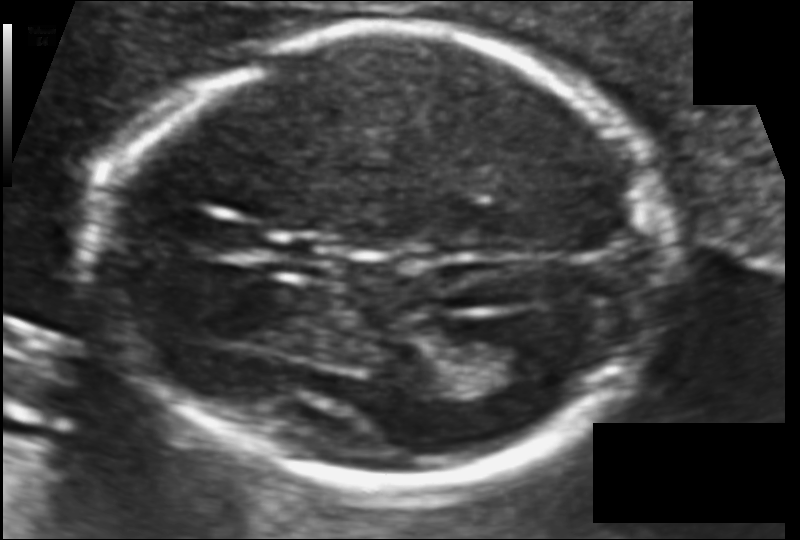
Fetal head ultrasound. Image width: 78.9 mm. Give [x1,y1,x2,y2] bounding boxes for each visible structure among: fetal head, CSP, LV.

Head: [102,28,662,488]
Lateral ventricle: [455,323,552,393]